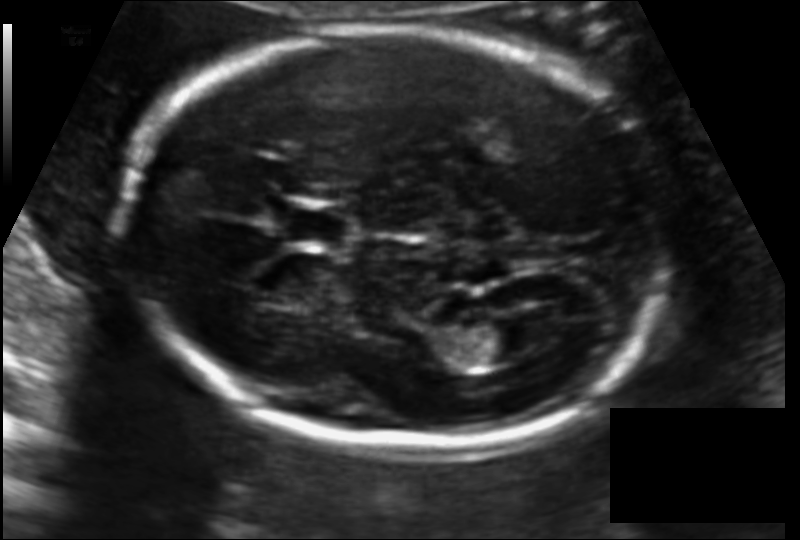
Fetal head ultrasound. Image width: 95.2 mm. Where is the fetal head?

Head bounding box: [123,28,673,447]